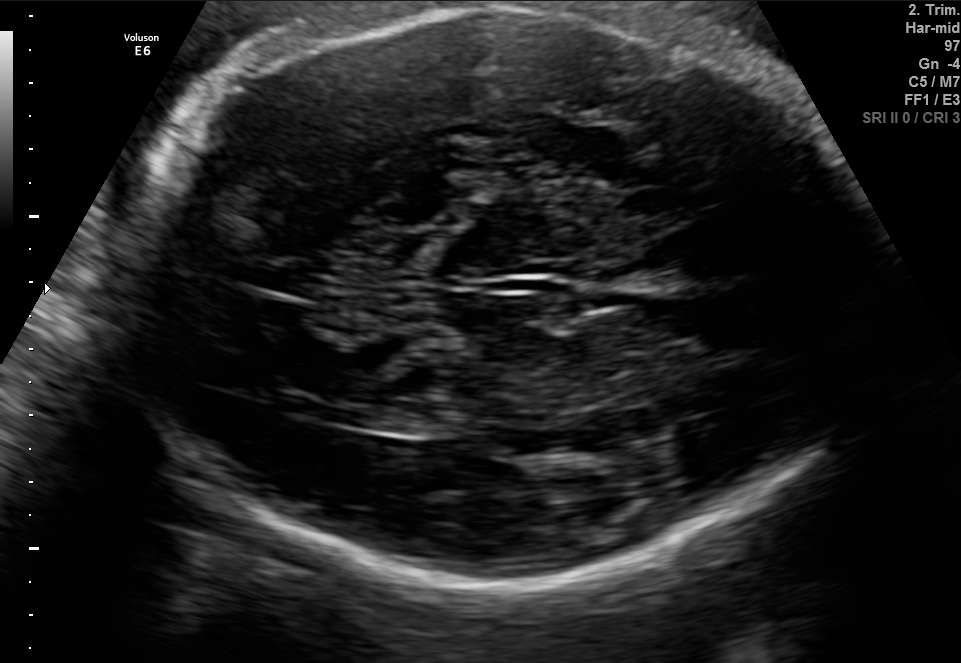
Fetal brain, trans-thalamic plane. Locate the fetal head and, if visible, the cavum septum pellucidum (CSP) and lateral ventricle (LV). Give bounding boxes as [x1,y1,x2,y2].

Head: [112,8,867,589]